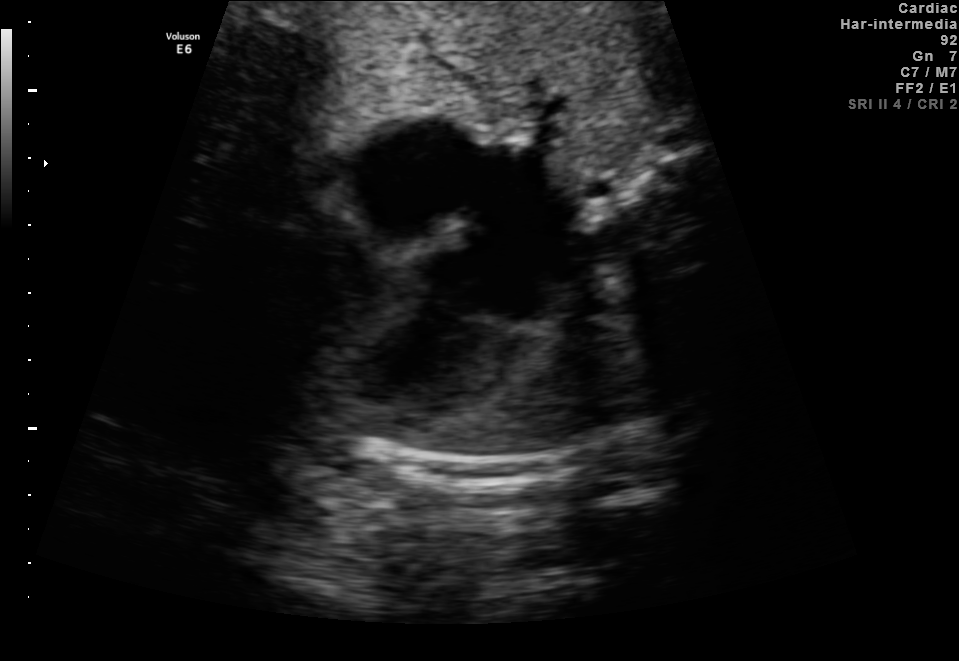
This is a 2D ultrasound frame. Does it show fetal abdomen, fetal brain, fetal femur, fetal thorax, maternal cervix, or other? If it's fetal brain and one of the three standard brain planes (trans-thalamic, trans-cerebellum, trans-ventricular), name which.

Fetal thorax